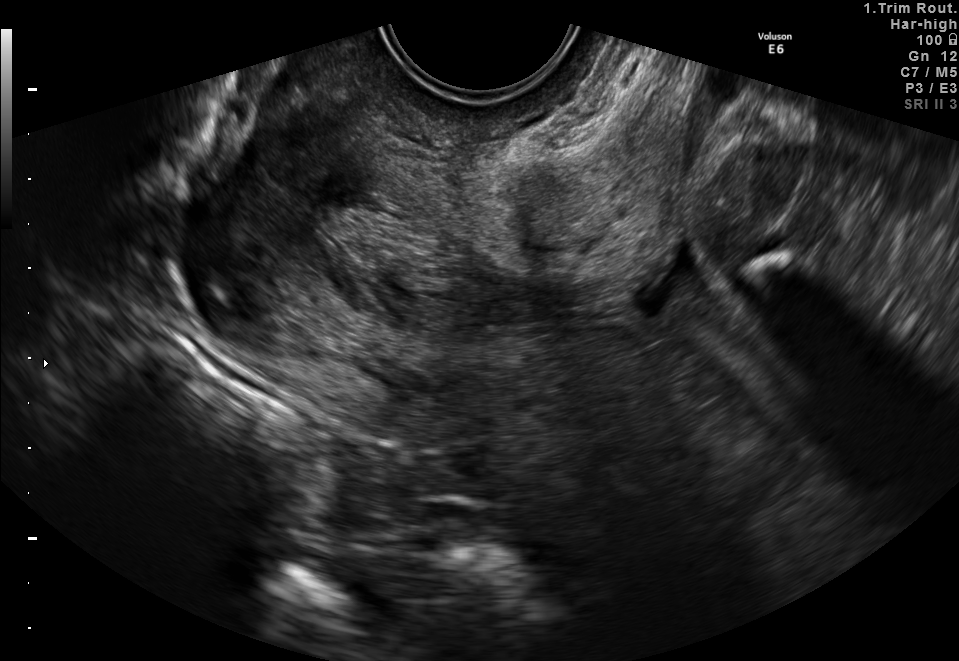
Which standard ultrasound plane is shown: fetal abdomen, fetal brain, fetal femur, fetal thorax, maternal cervix, or other? If it's fetal brain and one of the three standard brain planes (trans-thalamic, trans-cerebellum, trans-ventricular), name which.

Maternal cervix